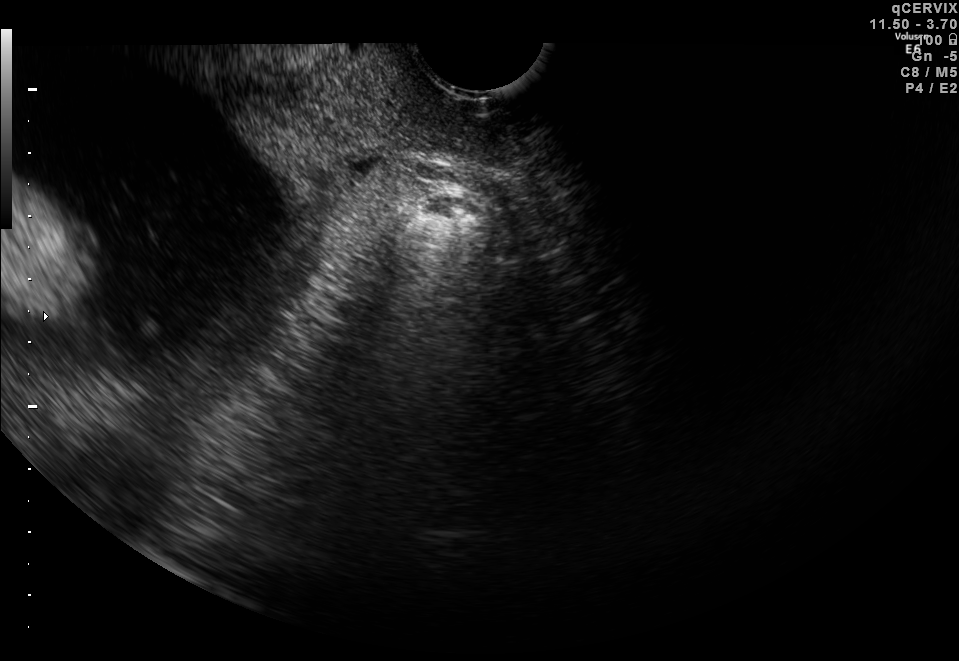
Classify this ultrasound image as one of these — fetal abdomen, fetal brain, fetal femur, fetal thorax, maternal cervix, or other. If it's fetal brain and one of the three standard brain planes (trans-thalamic, trans-cerebellum, trans-ventricular), name which.

Maternal cervix